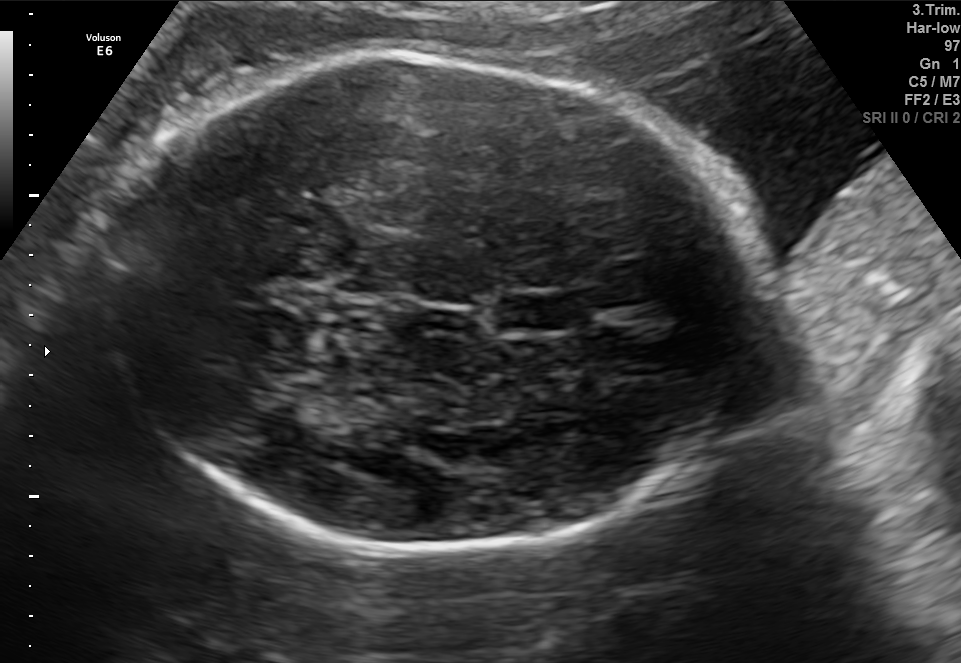
Fetal brain, trans-thalamic plane. Locate the fetal head.

Head: [93,53,762,550]